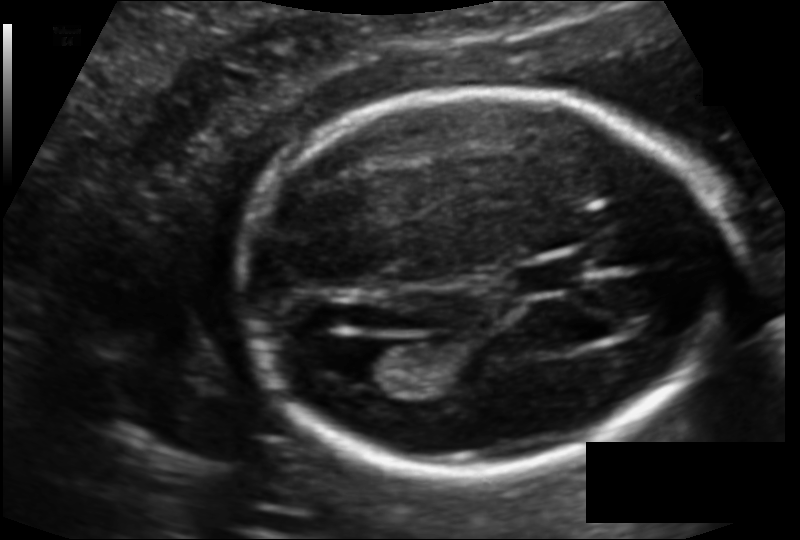
Fetal head ultrasound. Image width: 96.9 mm. Locate the cavum septum pellucidum.

CSP: [511,249,591,301]